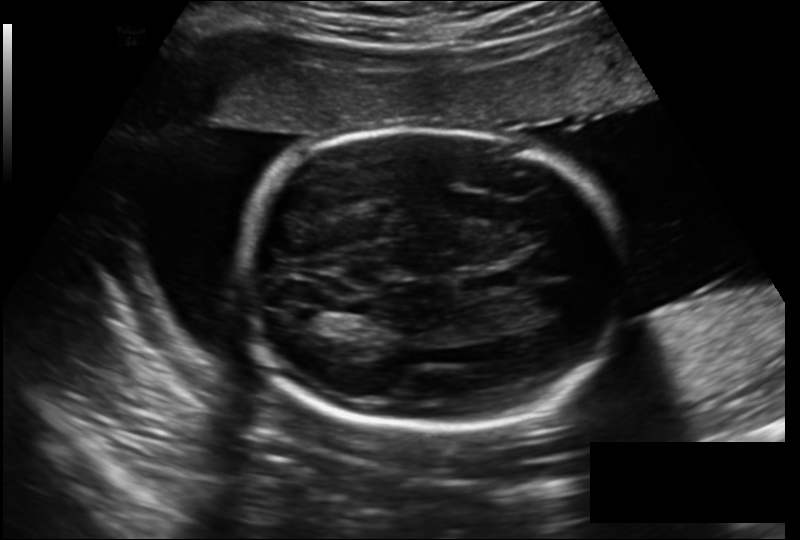
From this fetal ultrasound, estimate the head circumference (image width 164.7 mm).

Head circumference: 228.2 mm.